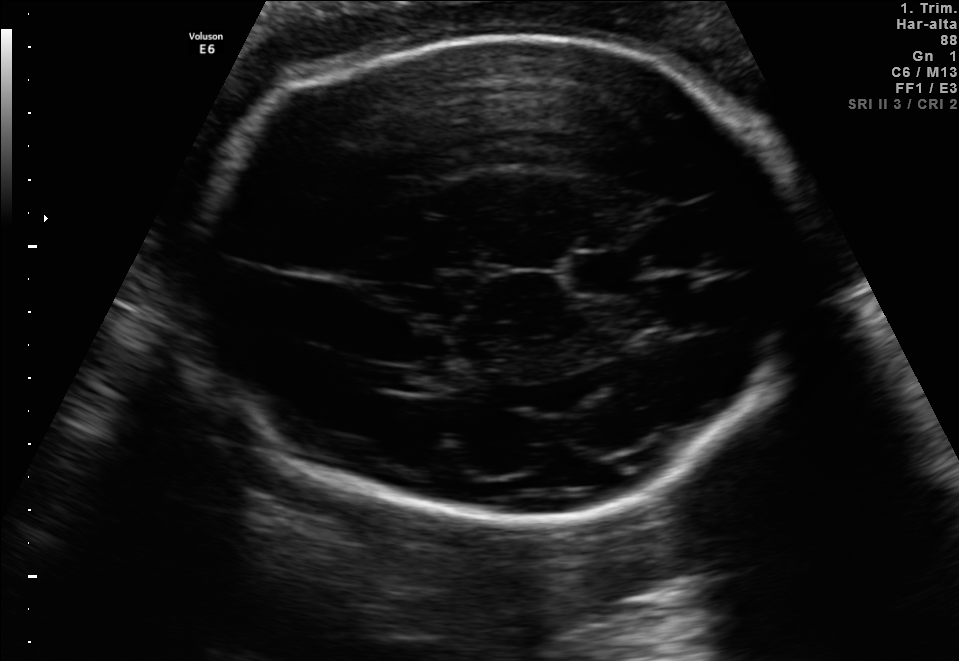
In this fetal brain, trans-thalamic plane, give the bounding box of the fetal head.

[193,33,804,518]